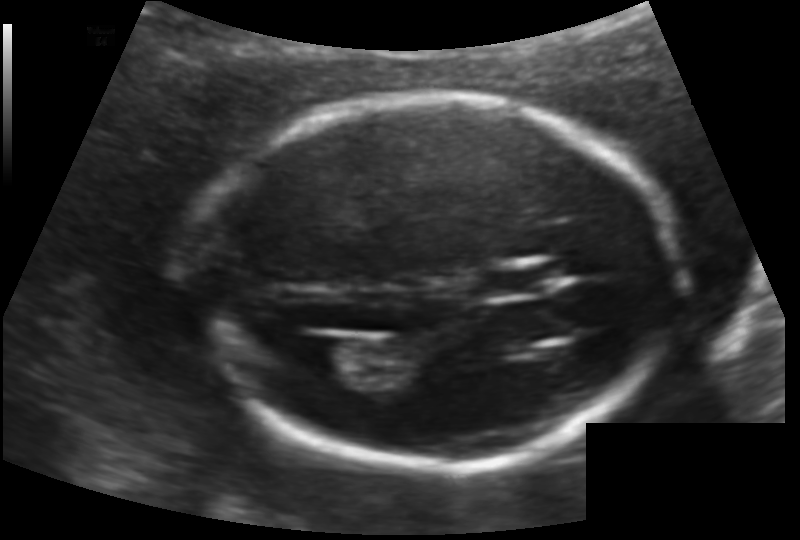
Fetal head ultrasound. Image width: 99.5 mm. Locate the cavum septum pellucidum.

CSP: [475,261,546,303]